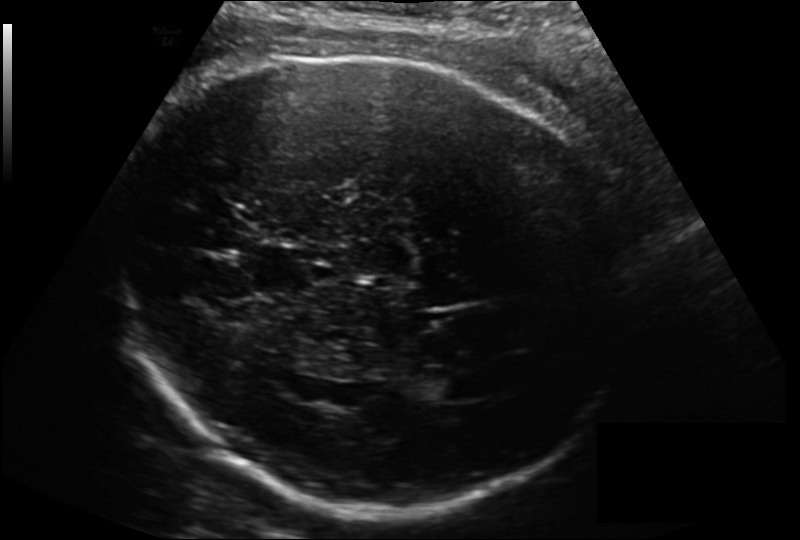
In this fetal head ultrasound, give the bounding box of the fetal head. Image width: 159.6 mm.

[113,55,635,507]